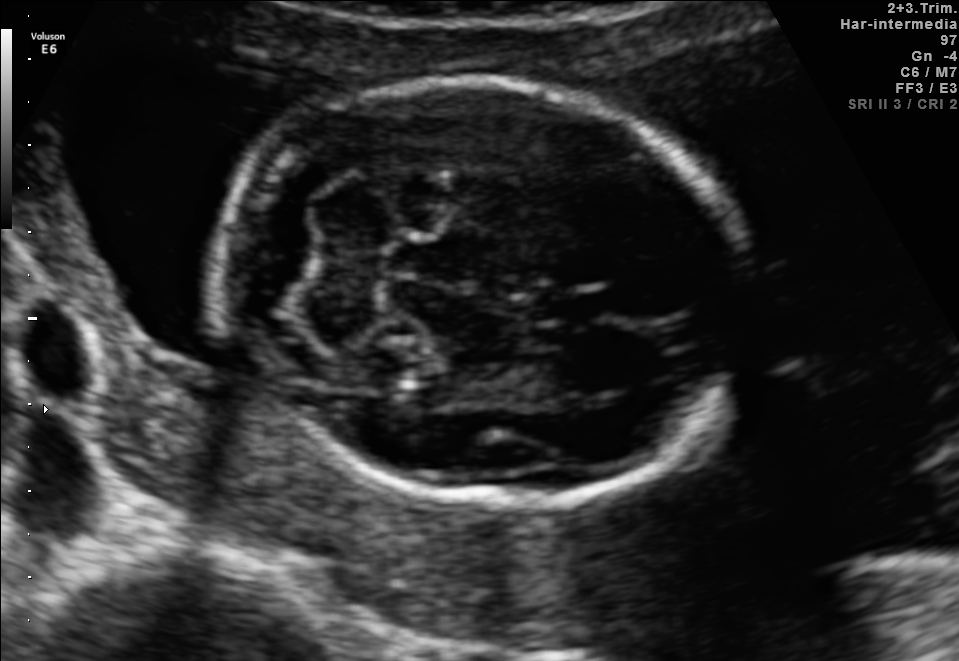
Fetal brain, trans-cerebellum plane. Locate the fetal head.

Head: [213,80,746,501]